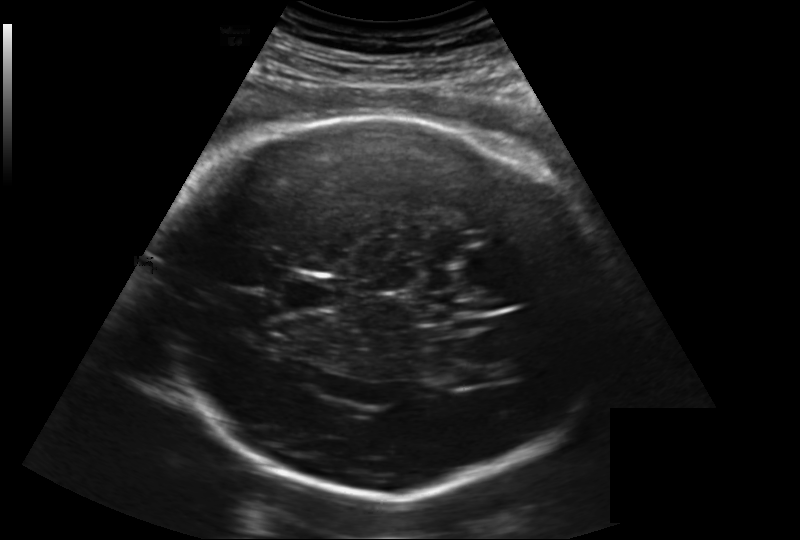
What is the fetal head circumference? Image width is 175.3 mm.

293.4 mm